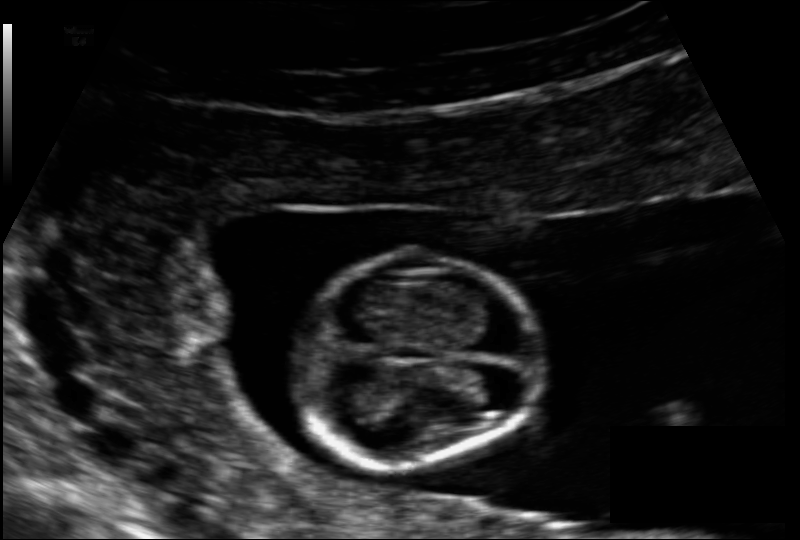
Fetal head ultrasound. Image width: 73.0 mm. Locate the fetal head.

Head: [284,251,544,471]